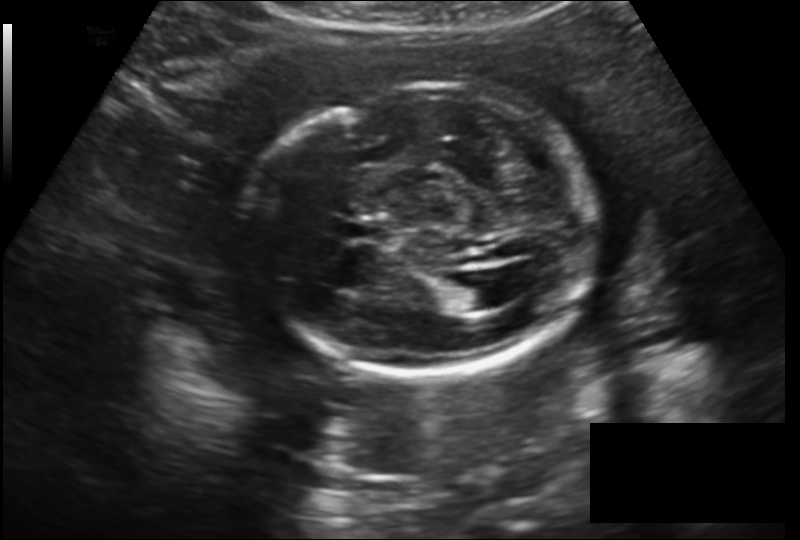
In this fetal head ultrasound, give the bounding box of the cavum septum pellucidum. Image width: 145.7 mm.

[344,220,387,242]